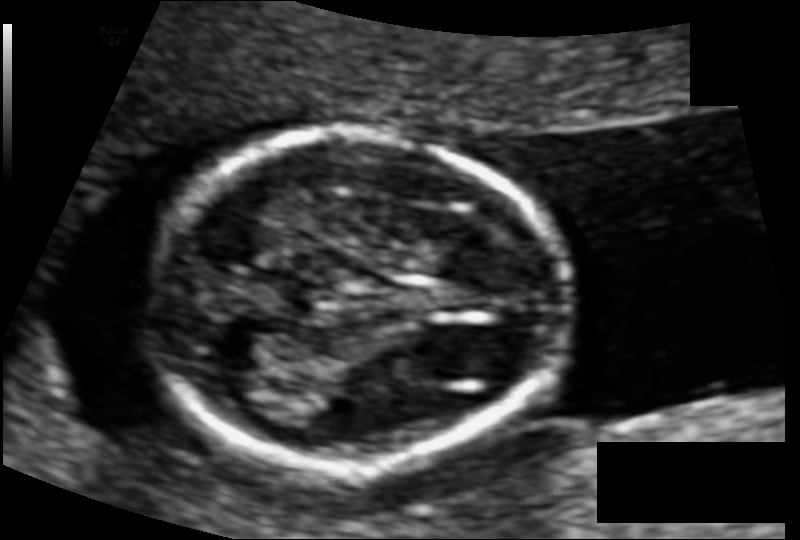
From this fetal ultrasound, estimate the head circumference (image width 66.8 mm).

Head circumference: 101.5 mm.